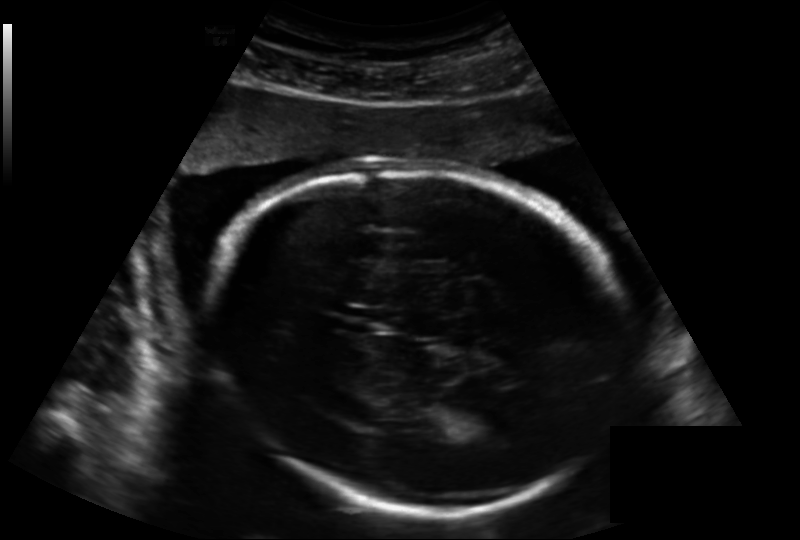
Estimate the fetal head circumference from this 2D ultrasound.

Head circumference: 230.6 mm (image width 150.3 mm).